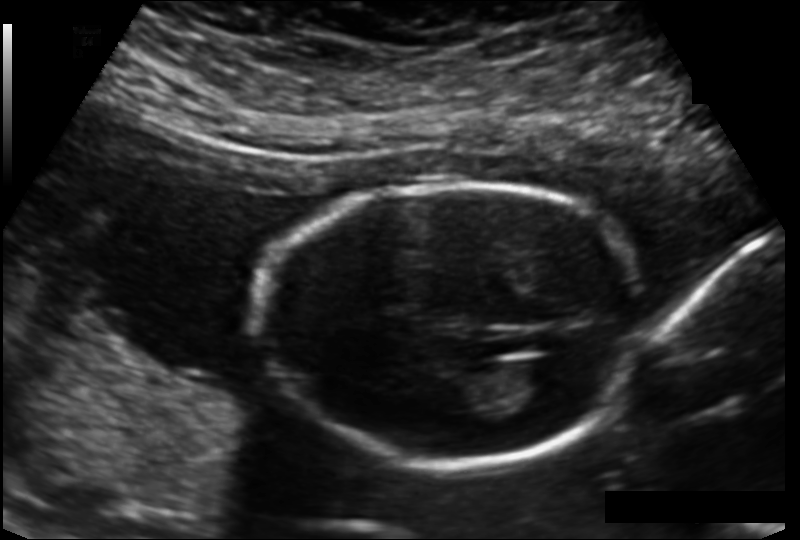
Fetal head ultrasound. Image width: 107.7 mm. Locate the fetal head.

Head: [260,181,647,465]